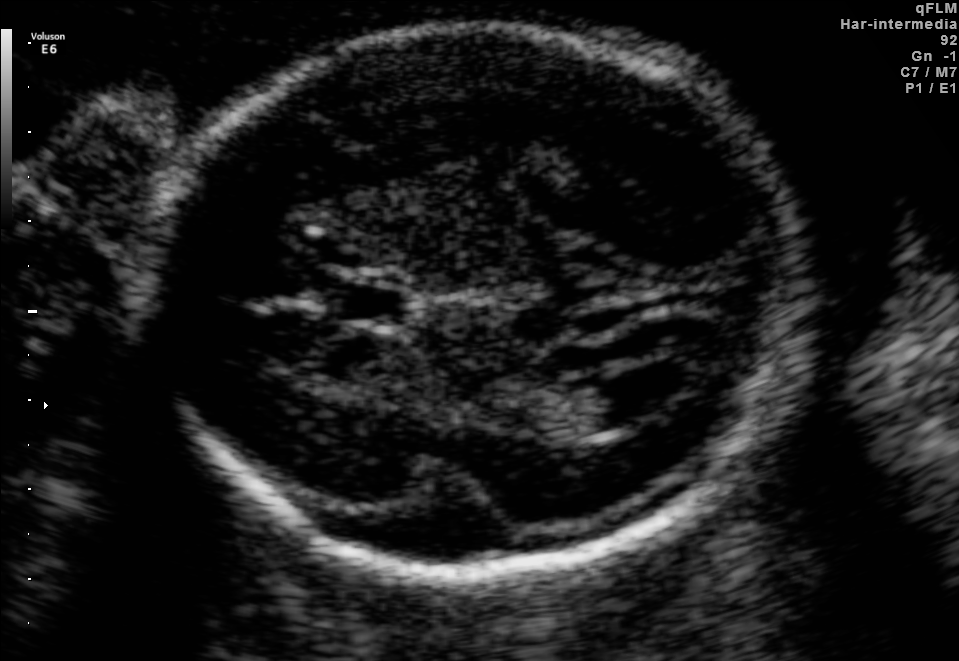
In this fetal brain, trans-ventricular plane, give bounding boxes for the head outline, cavum septum pellucidum (CSP), and lateral ventricle (LV), where visible.

Head: [121,17,832,592]
CSP: [317,276,425,331]
Lateral ventricle: [567,357,676,438]